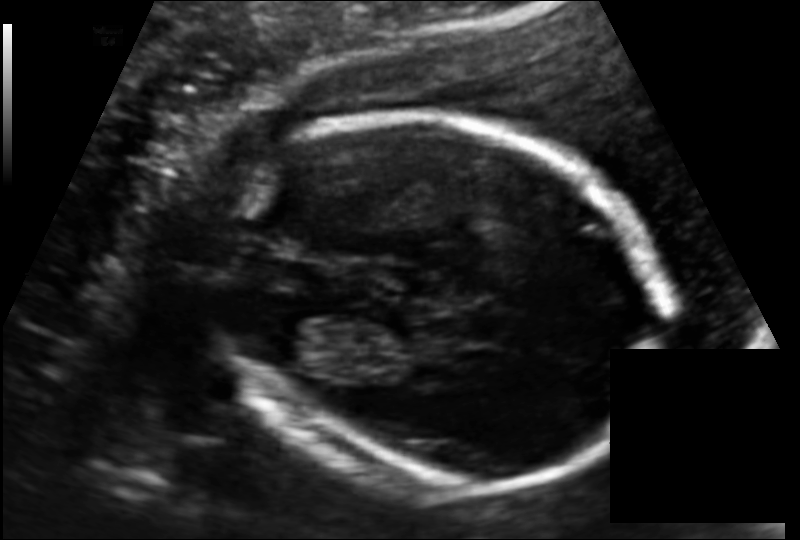
Fetal head ultrasound. Image width: 103.9 mm. Locate the fetal head.

Head: [209,114,667,492]